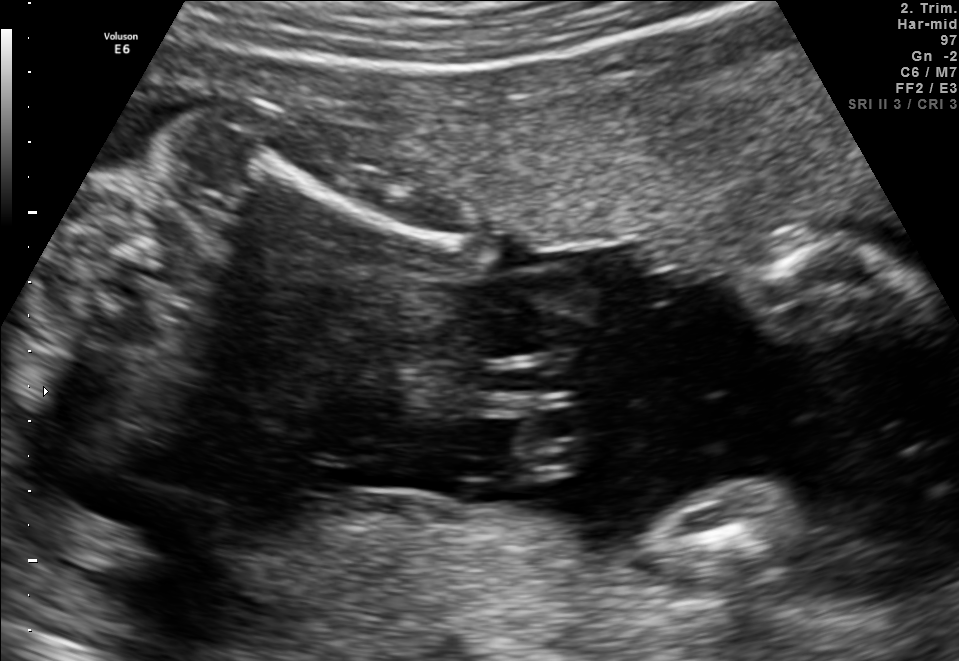
Classify this ultrasound image as one of these — fetal abdomen, fetal brain, fetal femur, fetal thorax, maternal cervix, or other. If it's fetal brain and one of the three standard brain planes (trans-thalamic, trans-cerebellum, trans-ventricular), name which.

Fetal femur